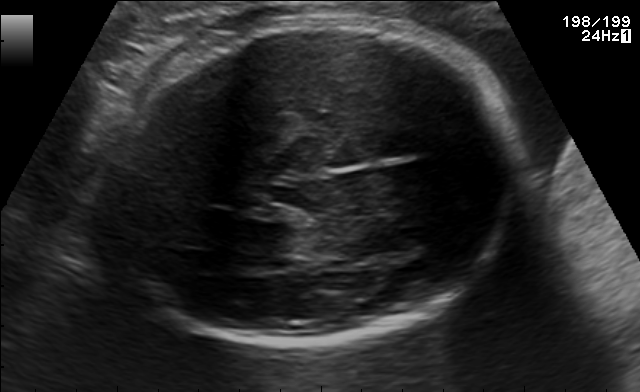
In this fetal brain, trans-thalamic plane, give the bounding box of the fetal head.

[106,17,517,346]